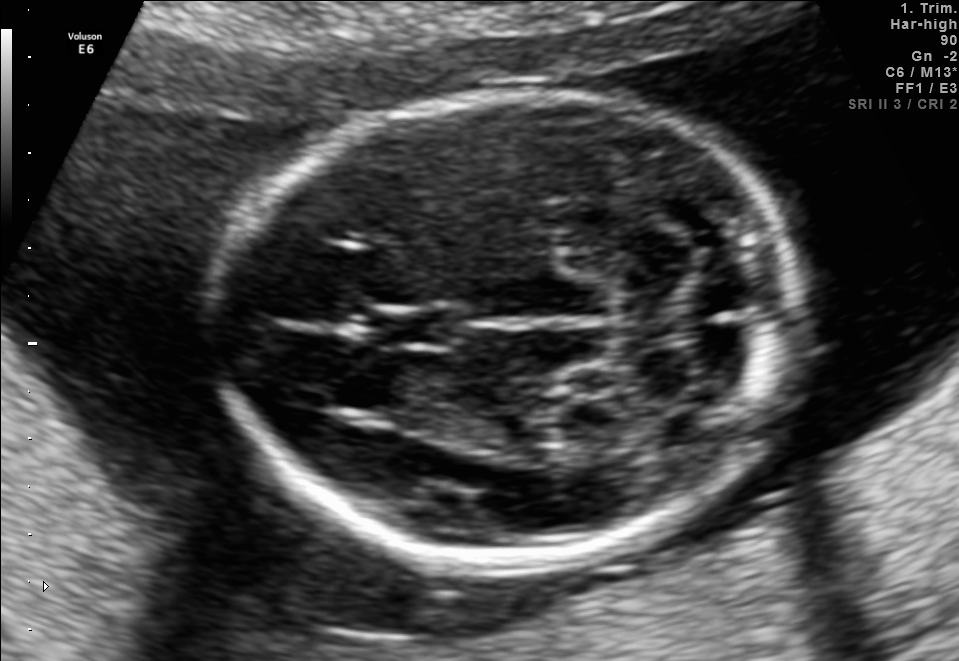
In this fetal brain, trans-cerebellum plane, give the bounding box of the fetal head.

[226,91,795,564]